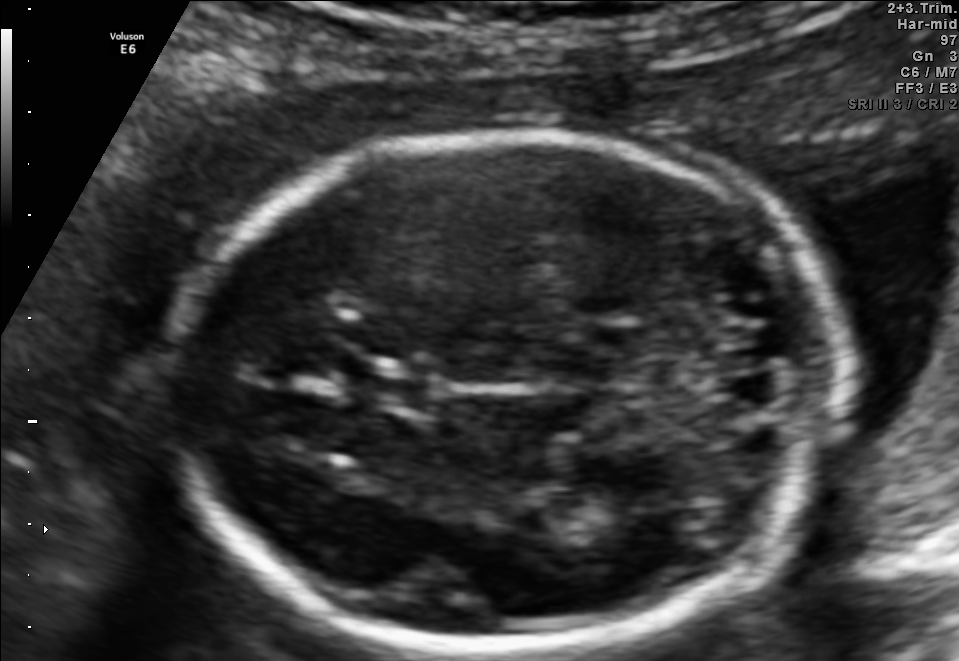
Fetal brain, trans-thalamic plane. Where is the cavum septum pellucidum?

CSP bounding box: [353,366,438,413]